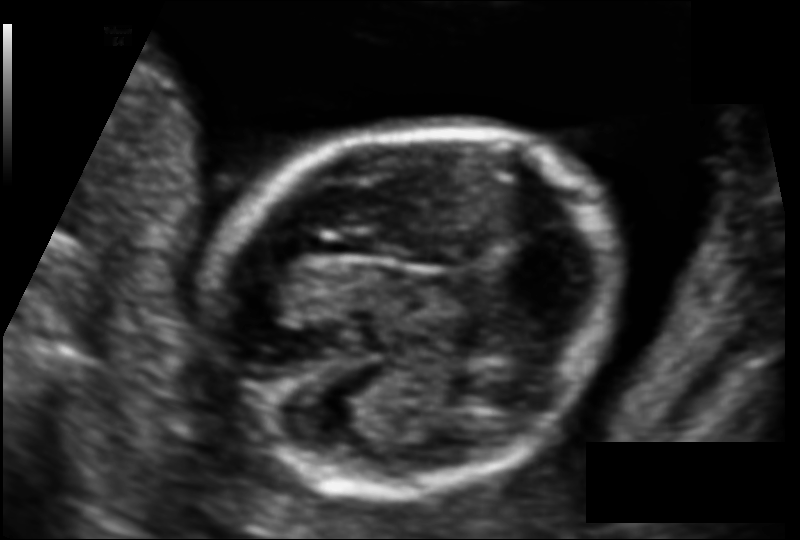
In this fetal head ultrasound, give bounding boxes for the head outline, cavum septum pellucidum (CSP), and lateral ventricle (LV), where visible. Image width: 79.2 mm.

Head: [206,124,621,491]